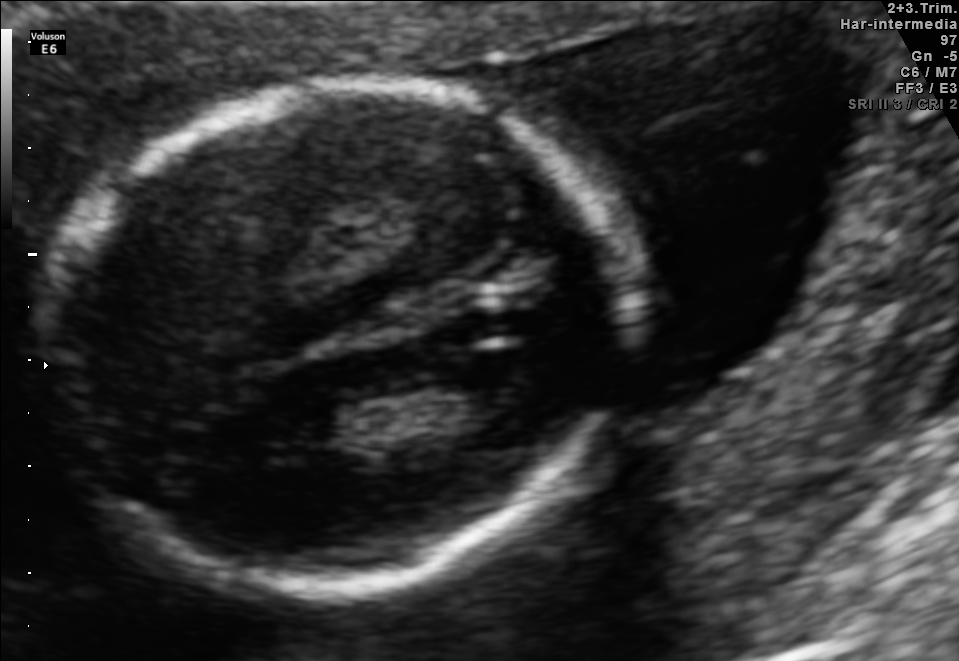
Fetal brain, trans-thalamic plane. Locate the fetal head and, if visible, the cavum septum pellucidum (CSP) and lateral ventricle (LV). Give bounding boxes as [x1,y1,x2,y2].

Head: [43,77,624,594]